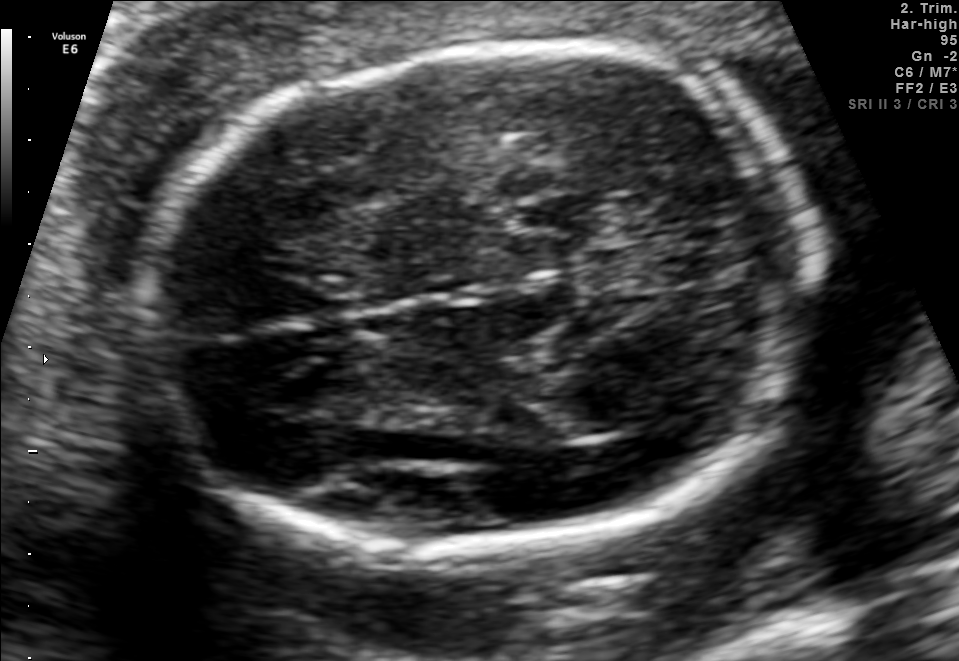
In this fetal brain, trans-thalamic plane, give bounding boxes for the head outline, cavum septum pellucidum (CSP), and lateral ventricle (LV), where visible.

Head: [134,47,813,548]
Lateral ventricle: [527,381,640,448]